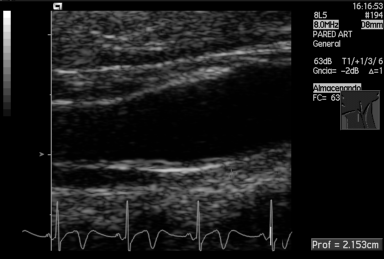
This is a 2D ultrasound frame. Does it show fetal abdomen, fetal brain, fetal femur, fetal thorax, maternal cervix, or other? If it's fetal brain and one of the three standard brain planes (trans-thalamic, trans-cerebellum, trans-ventricular), name which.

Other